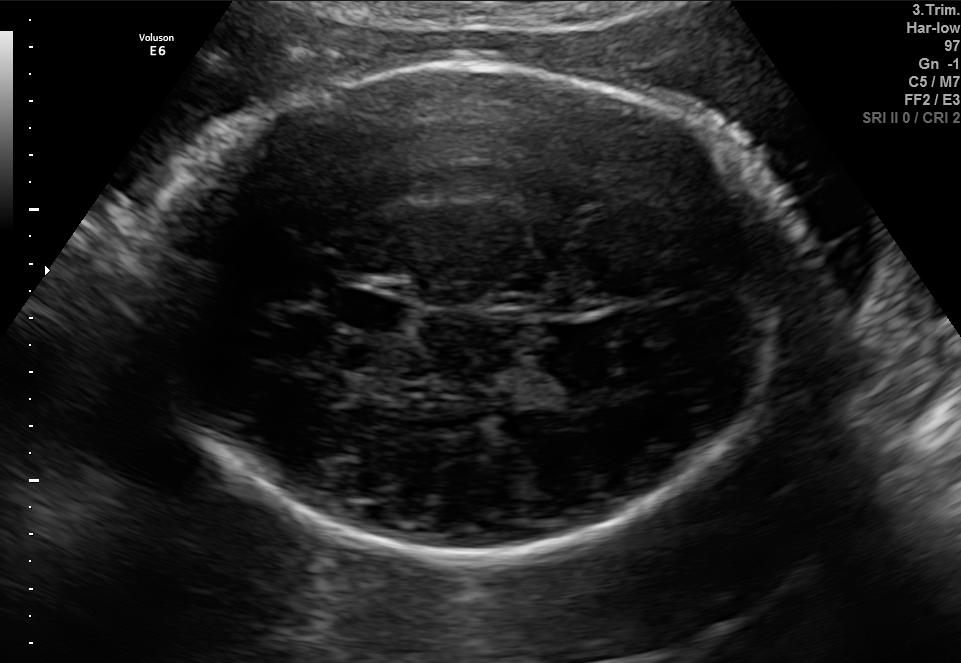
Fetal brain, trans-thalamic plane. Locate the cavum septum pellucidum.

CSP: [331,284,405,337]